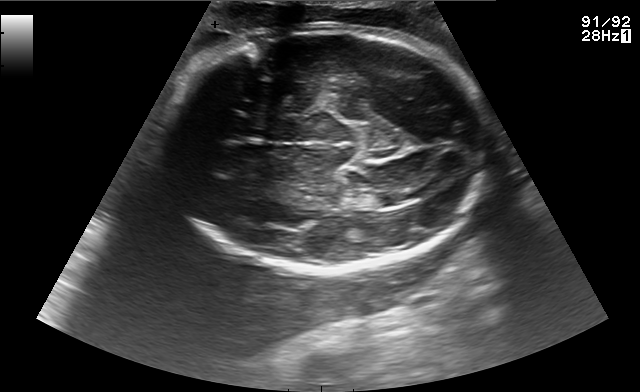
In this fetal brain, trans-thalamic plane, give the bounding box of the lateral ventricle.

[371,184,421,212]